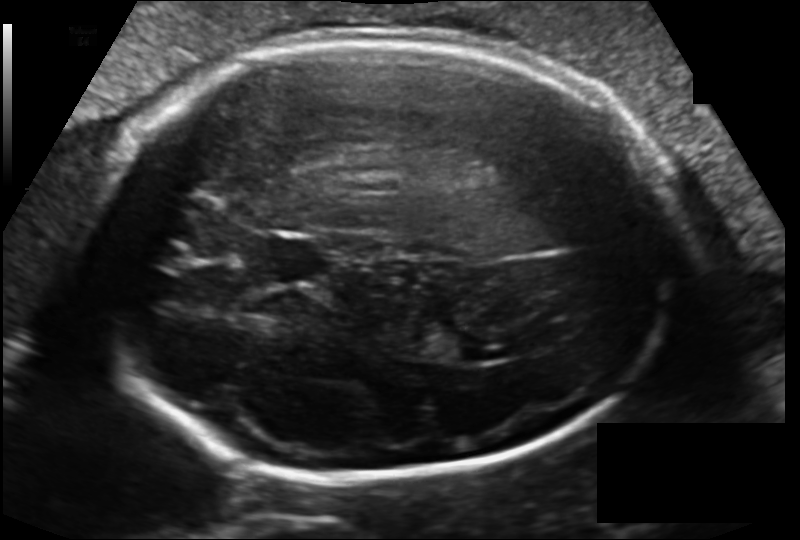
From this fetal ultrasound, estimate the head circumference (image width 129.6 mm).

Head circumference: 270.5 mm.